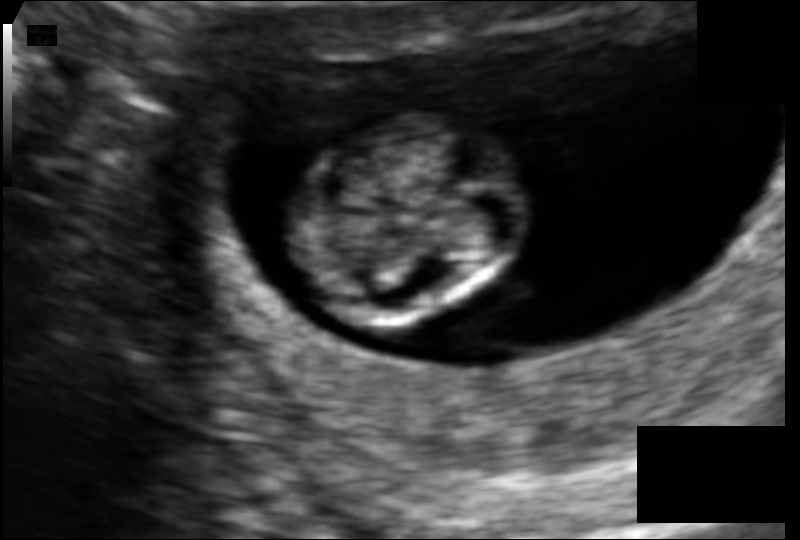
Estimate the fetal head circumference from this 2D ultrasound.

Head circumference: 59.4 mm (image width 66.8 mm).